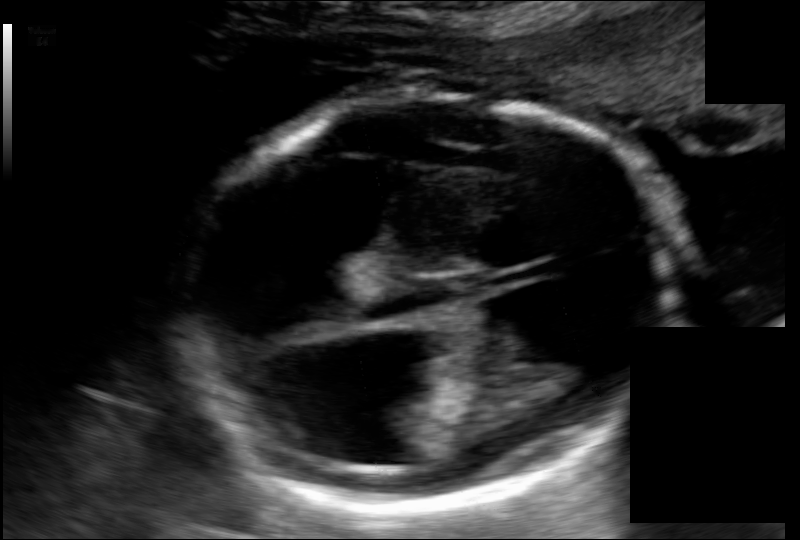
In this fetal head ultrasound, give the bounding box of the fetal head. Image width: 107.8 mm.

[184,91,678,512]